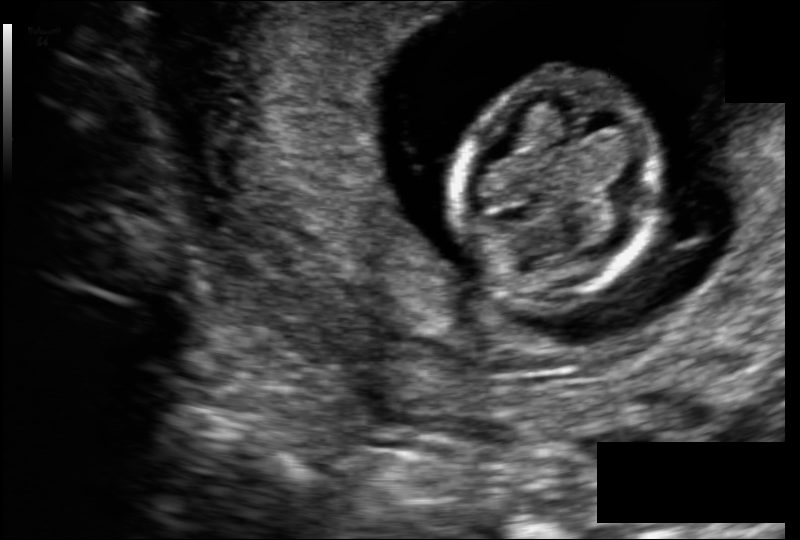
Measure the fetal head circumference shown in this ultrasound image. Image width: 87.2 mm.

Head circumference: 79.5 mm.